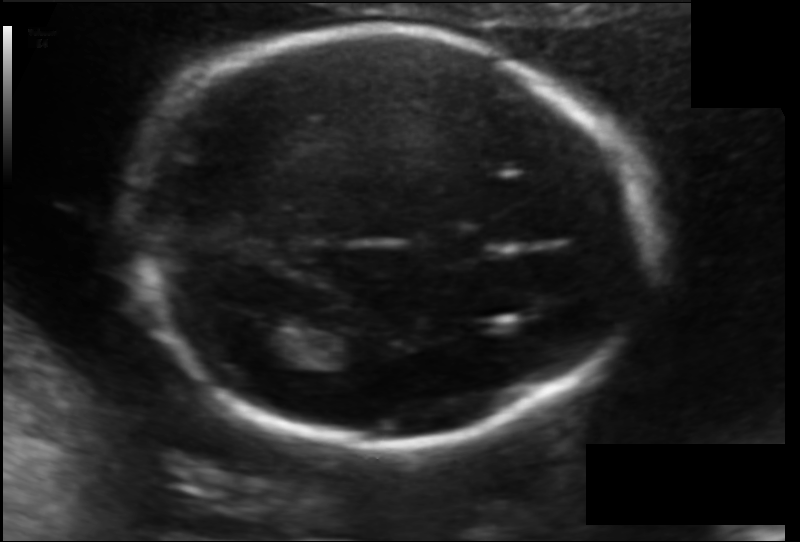
In this fetal head ultrasound, give the bounding box of the fetal head. Image width: 91.4 mm.

[141,33,654,450]